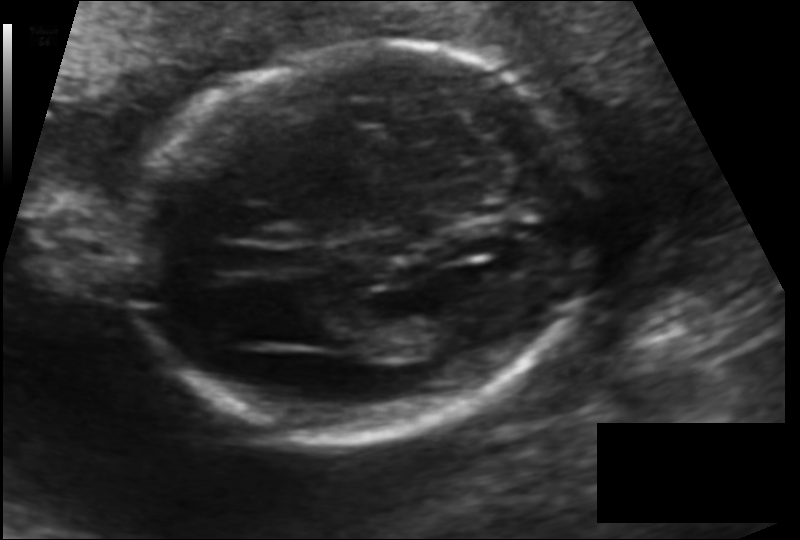
In this fetal head ultrasound, give bounding boxes for the head outline, cavum septum pellucidum (CSP), and lateral ventricle (LV), where visible. Image width: 96.4 mm.

Head: [132,44,590,434]